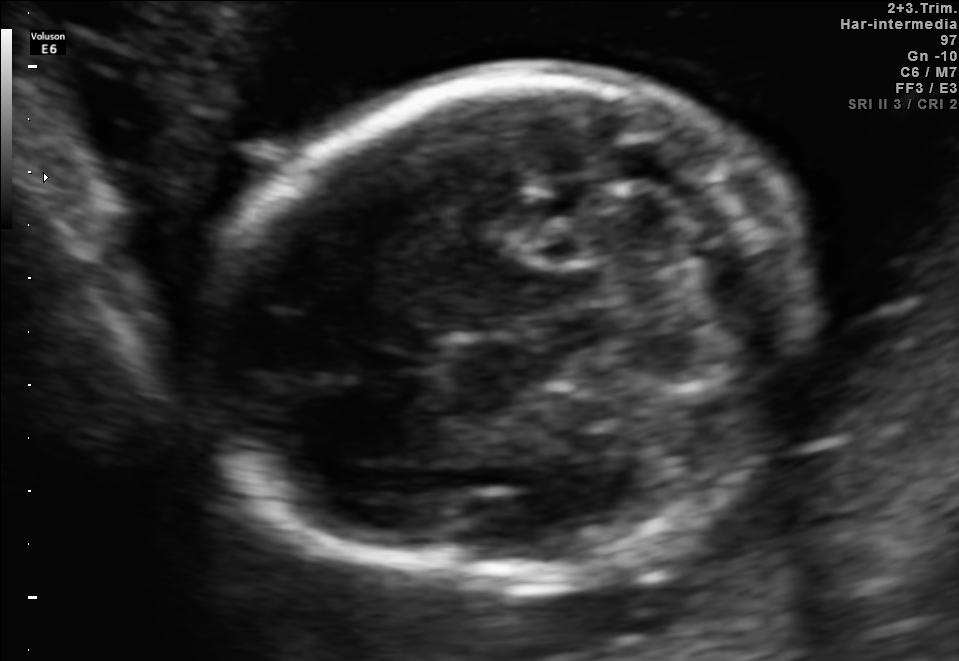
Fetal brain, trans-cerebellum plane. Locate the fetal head.

Head: [206,71,805,578]